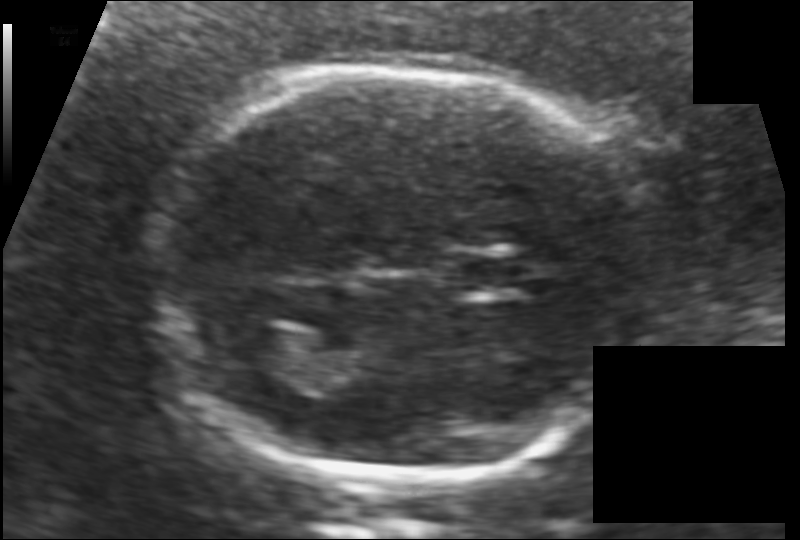
In this fetal head ultrasound, give the bounding box of the cavum septum pellucidum. Image width: 94.0 mm.

[453,254,522,295]